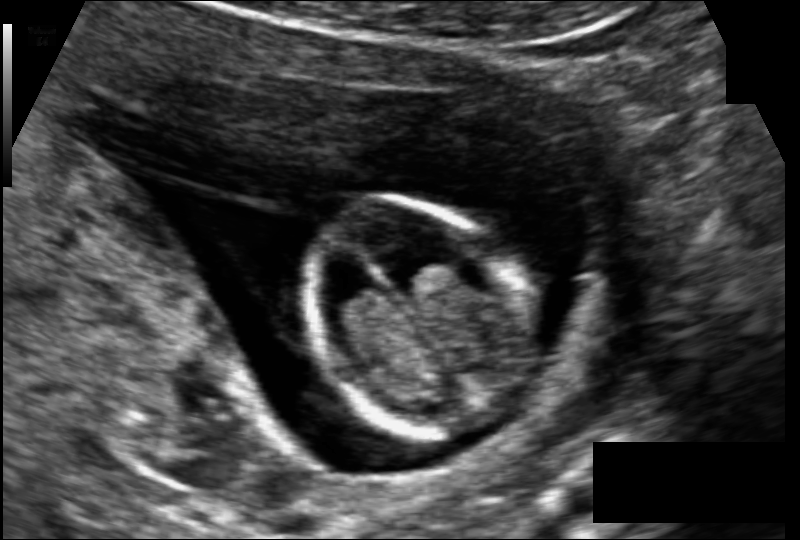
In this fetal head ultrasound, give the bounding box of the fetal head. Image width: 81.3 mm.

[299,203,535,436]